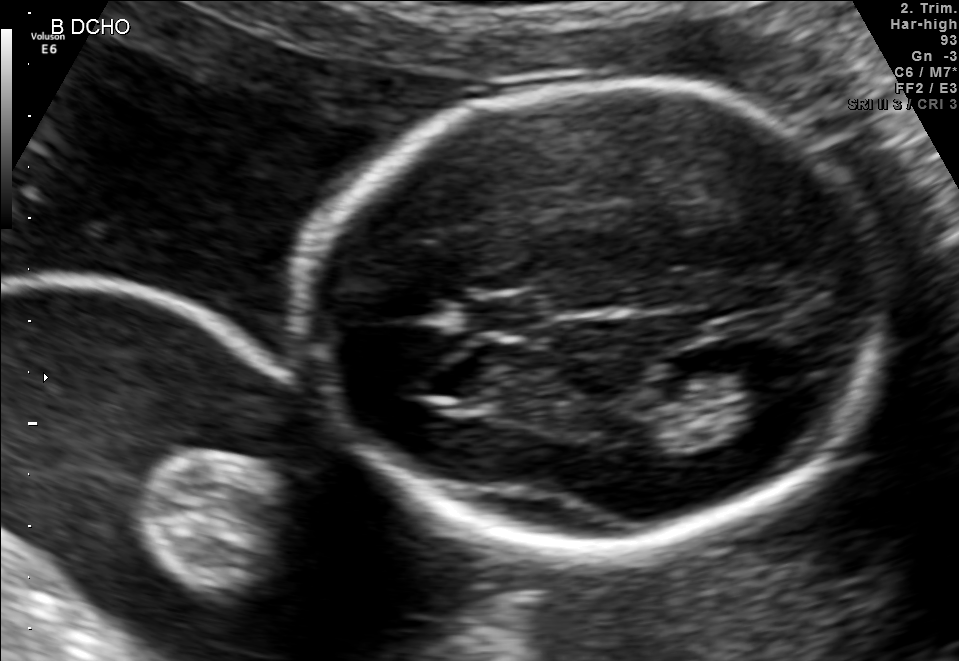
Fetal brain, trans-thalamic plane. Locate the lateral ventricle.

Lateral ventricle: [709,332,809,422]